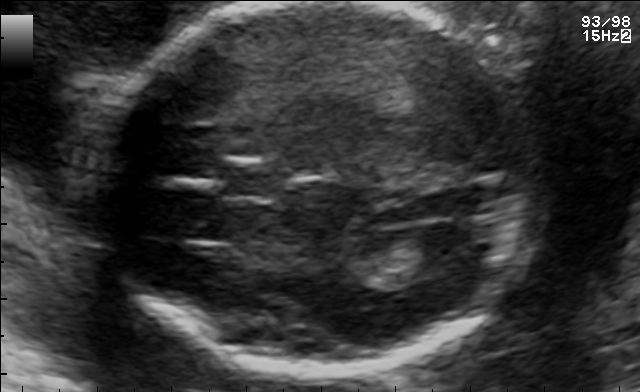
In this fetal brain, trans-ventricular plane, give the bounding box of the fetal head.

[78,2,555,379]